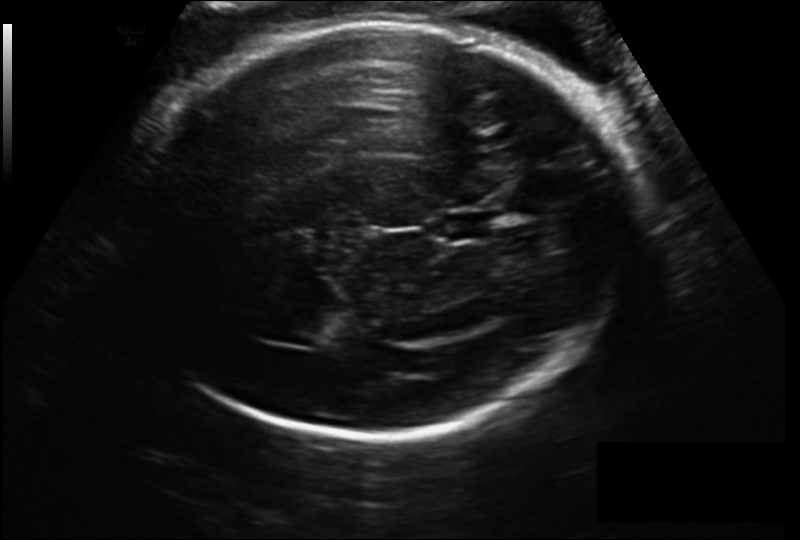
In this fetal head ultrasound, give the bounding box of the lateral ventricle. Image width: 164.9 mm.

[275,309,330,348]